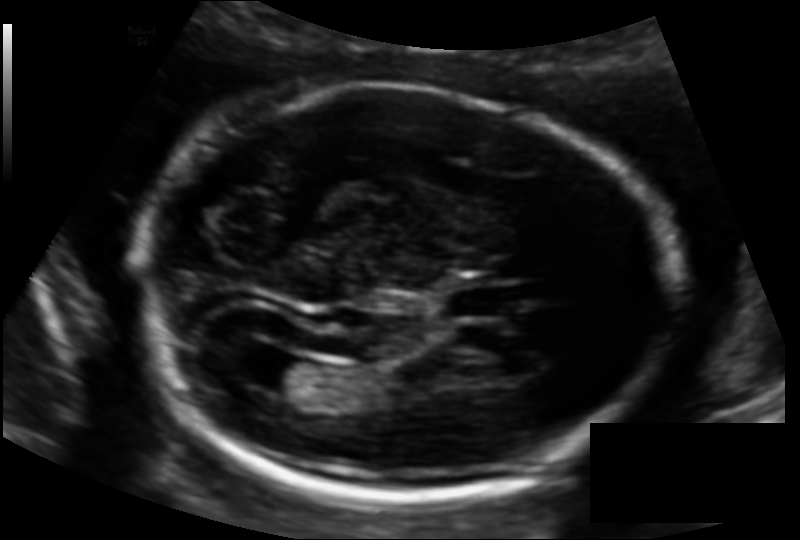
Fetal head ultrasound. Image width: 103.6 mm. Locate the fetal head and, if visible, the cavum septum pellucidum (CSP) and lateral ventricle (LV). Give bounding boxes as [x1,y1,x2,y2].

Head: [148,84,667,498]
CSP: [442,276,517,320]
Lateral ventricle: [250,347,322,403]